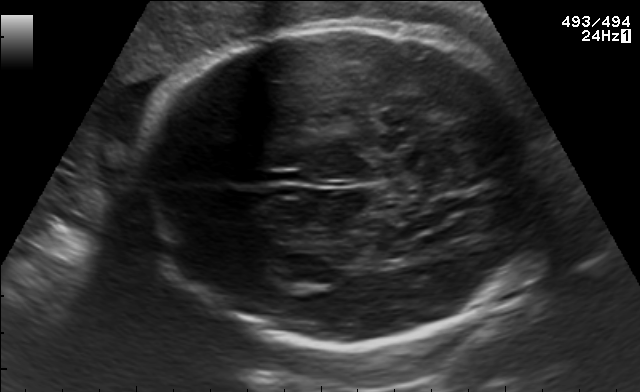
Which standard ultrasound plane is shown: fetal abdomen, fetal brain, fetal femur, fetal thorax, maternal cervix, or other? If it's fetal brain and one of the three standard brain planes (trans-thalamic, trans-cerebellum, trans-ventricular), name which.

Fetal brain (trans-thalamic plane)